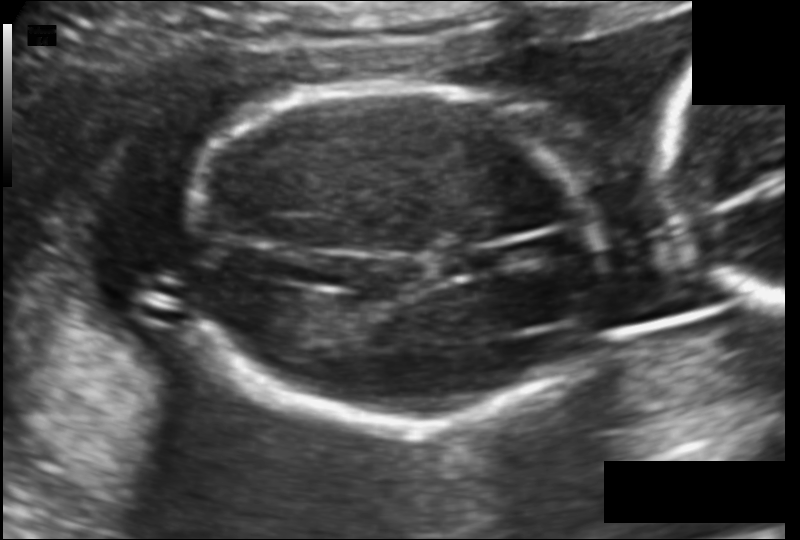
In this fetal head ultrasound, give the bounding box of the cavum septum pellucidum. Image width: 94.3 mm.

[441,248,486,277]